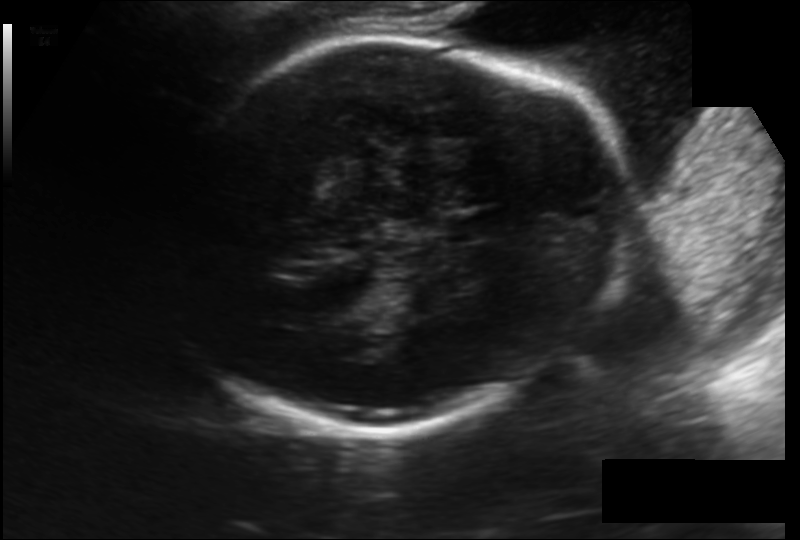
In this fetal head ultrasound, give bounding boxes for the head outline, cavum septum pellucidum (CSP), and lateral ventricle (LV), where visible. Image width: 139.5 mm.

Head: [162,34,631,429]